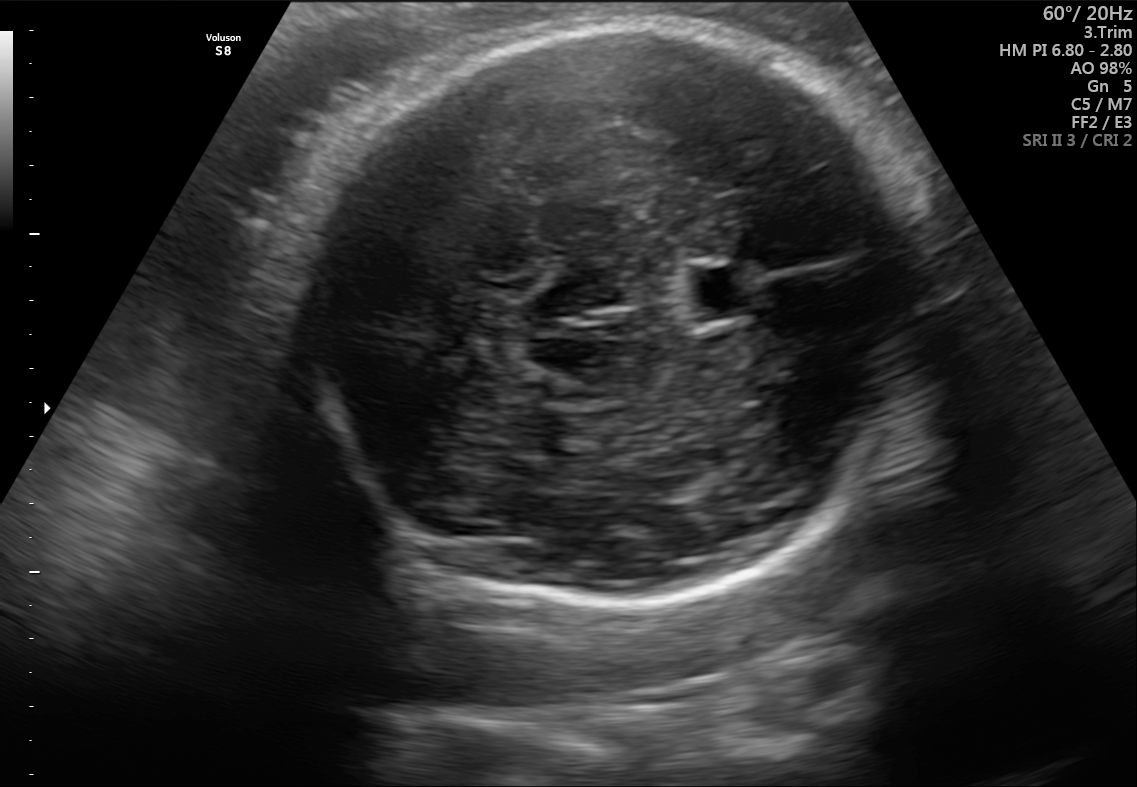
Fetal brain, trans-thalamic plane. Locate the fetal head.

Head: [294,29,933,608]